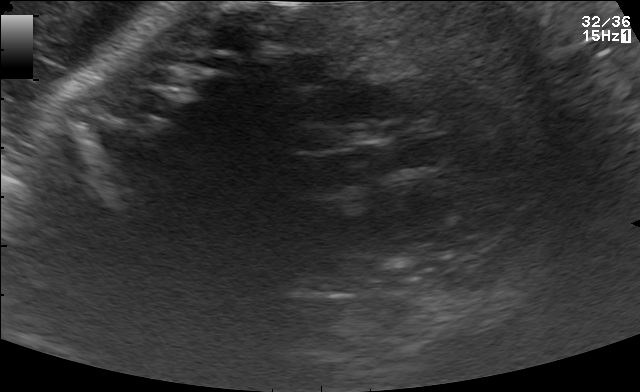
This is a 2D ultrasound frame. Does it show fetal abdomen, fetal brain, fetal femur, fetal thorax, maternal cervix, or other? If it's fetal brain and one of the three standard brain planes (trans-thalamic, trans-cerebellum, trans-ventricular), name which.

Other